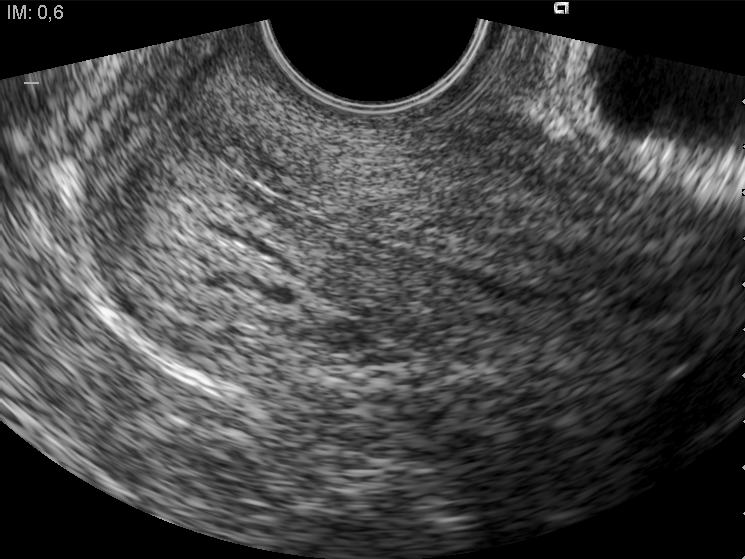
Which standard ultrasound plane is shown: fetal abdomen, fetal brain, fetal femur, fetal thorax, maternal cervix, or other? If it's fetal brain and one of the three standard brain planes (trans-thalamic, trans-cerebellum, trans-ventricular), name which.

Maternal cervix